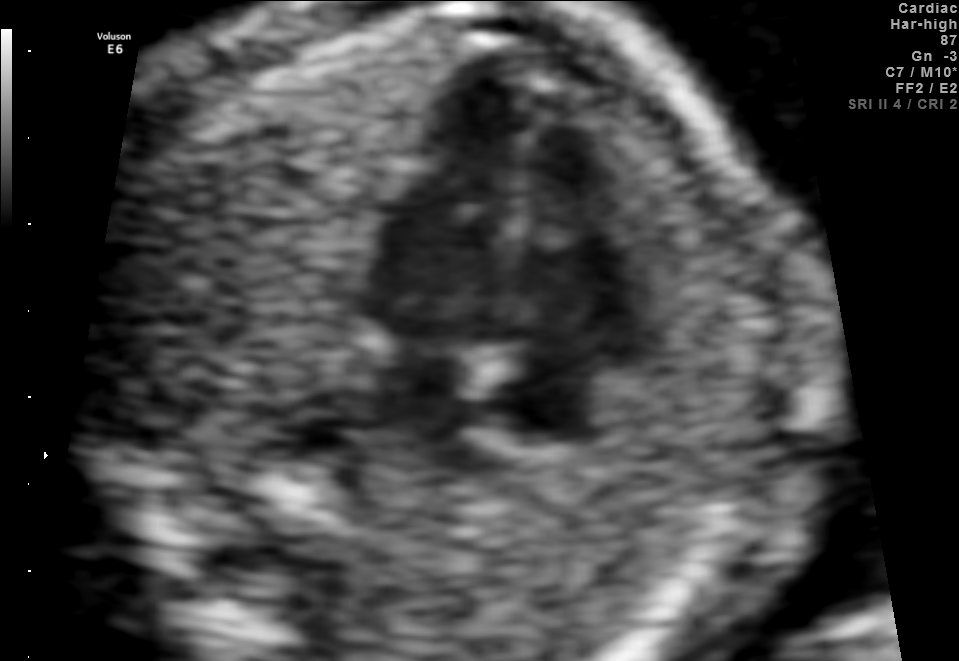
Identify the standard plane in this ultrasound image: fetal abdomen, fetal brain, fetal femur, fetal thorax, maternal cervix, or other. If it's fetal brain and one of the three standard brain planes (trans-thalamic, trans-cerebellum, trans-ventricular), name which.

Fetal thorax